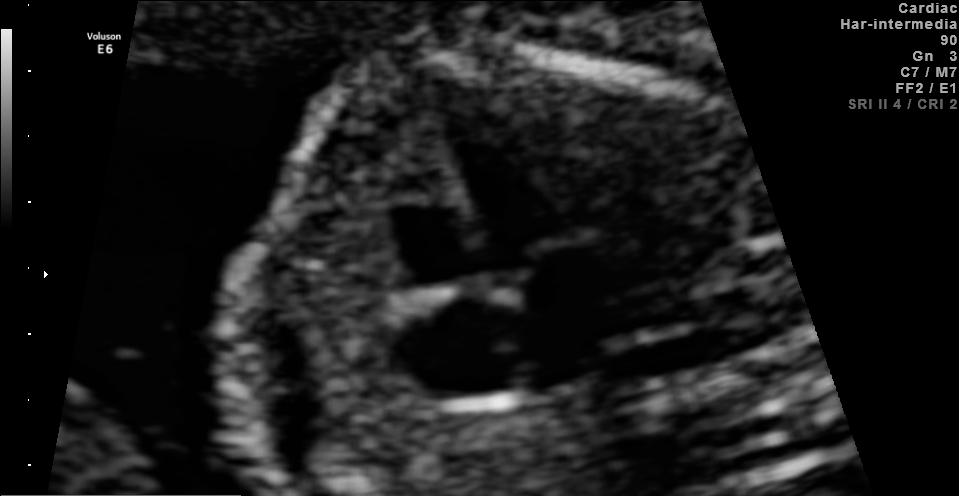
This is a 2D ultrasound frame. Does it show fetal abdomen, fetal brain, fetal femur, fetal thorax, maternal cervix, or other? If it's fetal brain and one of the three standard brain planes (trans-thalamic, trans-cerebellum, trans-ventricular), name which.

Fetal thorax